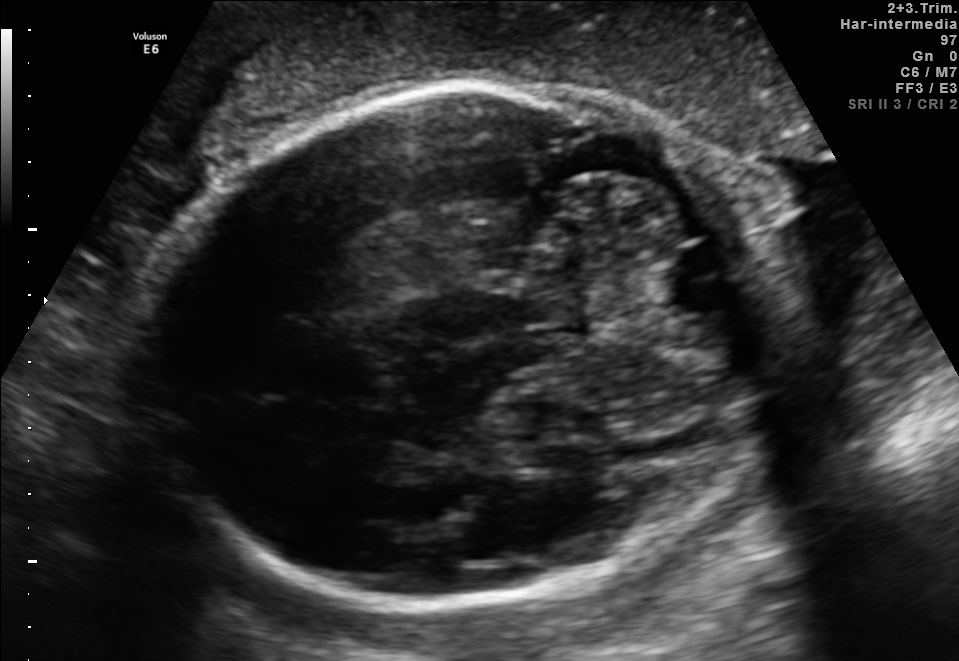
In this fetal brain, trans-cerebellum plane, give the bounding box of the fetal head.

[153,83,790,602]